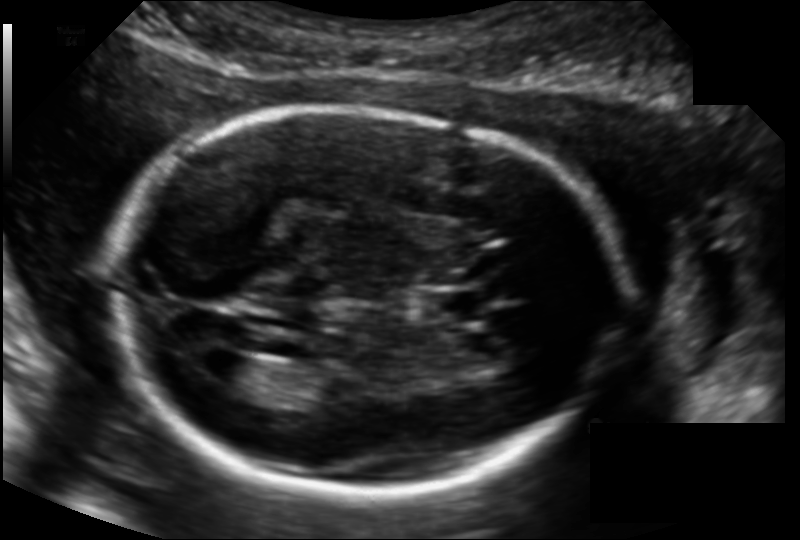
Fetal head ultrasound. Image width: 107.7 mm. Locate the fetal head.

Head: [108,108,617,493]